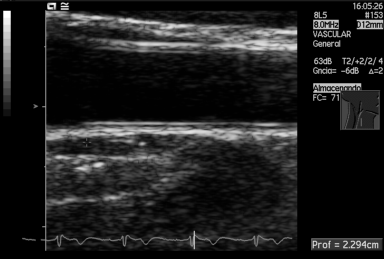
Classify this ultrasound image as one of these — fetal abdomen, fetal brain, fetal femur, fetal thorax, maternal cervix, or other. If it's fetal brain and one of the three standard brain planes (trans-thalamic, trans-cerebellum, trans-ventricular), name which.

Other